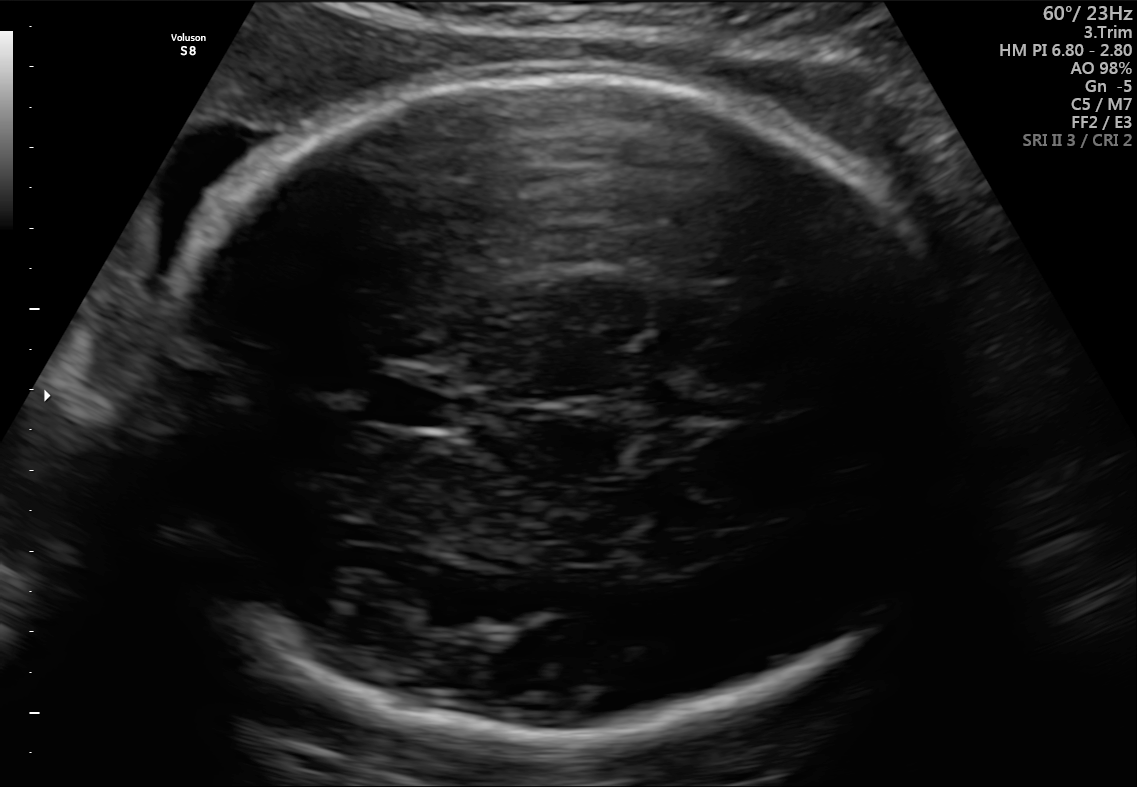
In this fetal brain, trans-thalamic plane, give the bounding box of the cavum septum pellucidum.

[366,376,457,431]